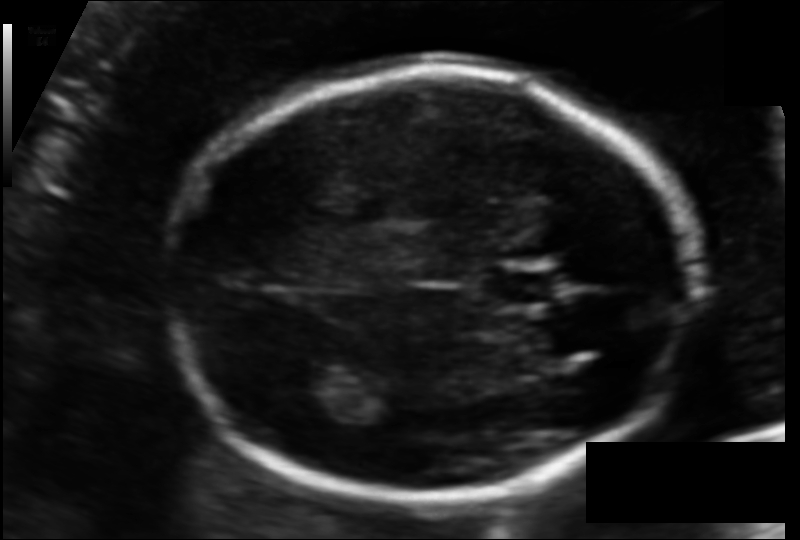
In this fetal head ultrasound, give bounding boxes for the head outline, cavum septum pellucidum (CSP), and lateral ventricle (LV), where visible. Image width: 86.2 mm.

Head: [161,74,692,496]
CSP: [489,268,561,306]